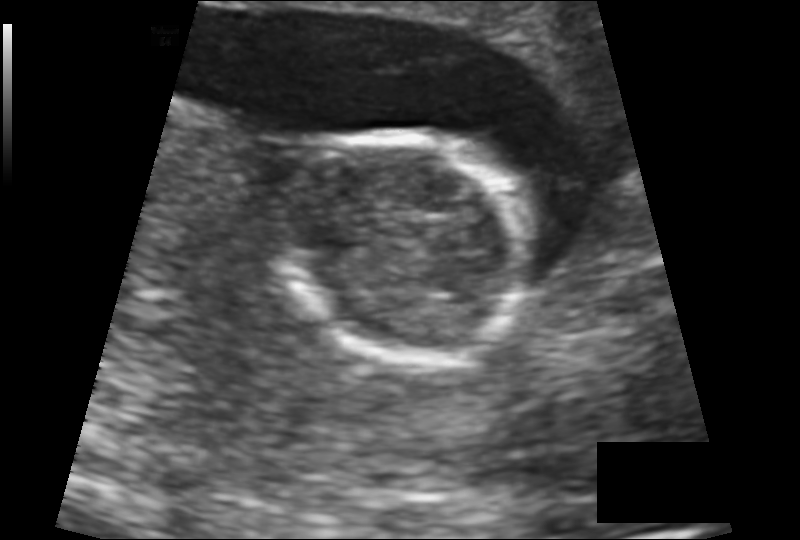
Estimate the fetal head circumference from this 2D ultrasound. Image width: 109.7 mm.

Head circumference: 105.5 mm.